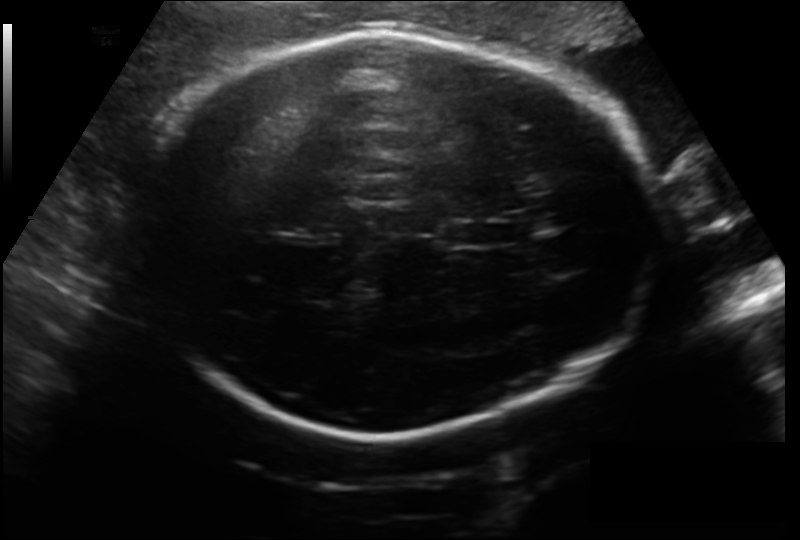
In this fetal head ultrasound, give the bounding box of the cavum septum pellucidum. Image width: 158.8 mm.

[447,220,501,248]